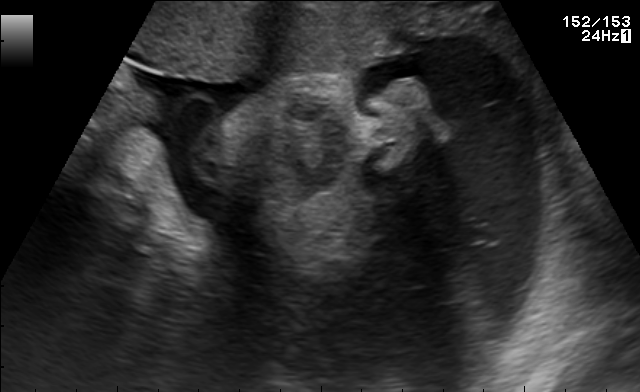
Classify this ultrasound image as one of these — fetal abdomen, fetal brain, fetal femur, fetal thorax, maternal cervix, or other. If it's fetal brain and one of the three standard brain planes (trans-thalamic, trans-cerebellum, trans-ventricular), name which.

Other